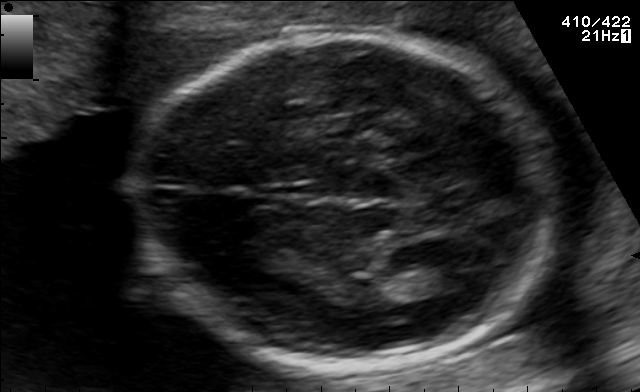
In this fetal brain, trans-thalamic plane, give the bounding box of the lateral ventricle.

[415,247,494,299]